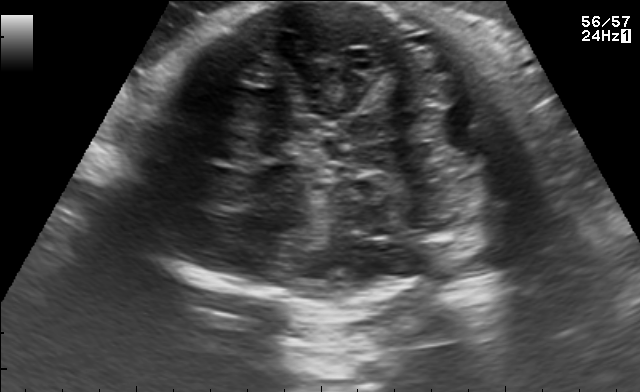
In this fetal brain, trans-cerebellum plane, give bounding boxes for the head outline, cavum septum pellucidum (CSP), and lateral ventricle (LV), where visible.

Head: [116,2,561,304]